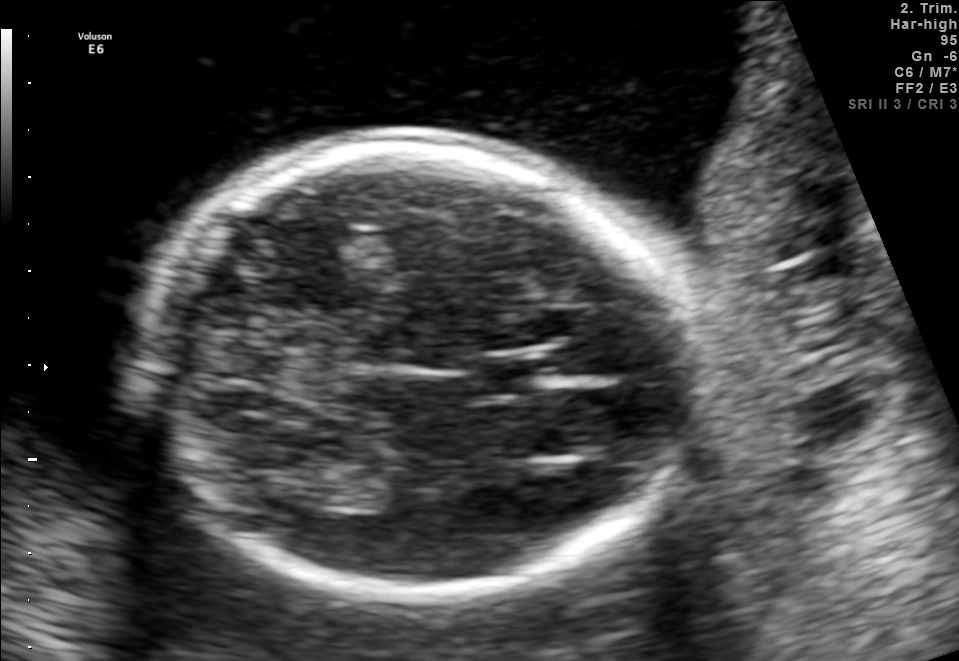
In this fetal brain, trans-thalamic plane, give bounding boxes for the head outline, cavum septum pellucidum (CSP), and lateral ventricle (LV), where visible.

Head: [136,137,699,596]
CSP: [475,358,545,398]